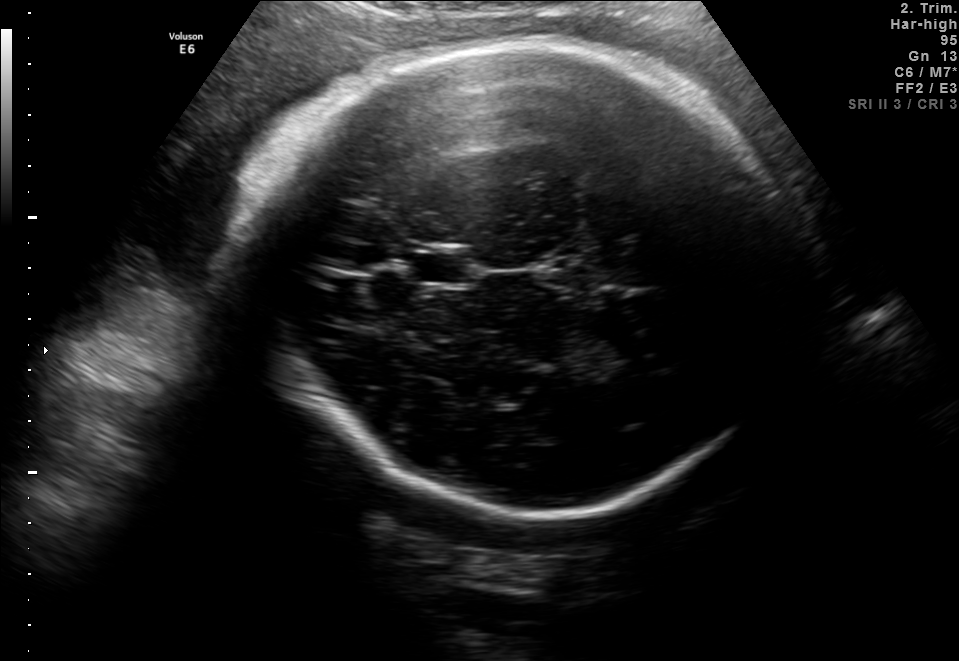
Fetal brain, trans-thalamic plane. Locate the fetal head.

Head: [229,48,800,509]